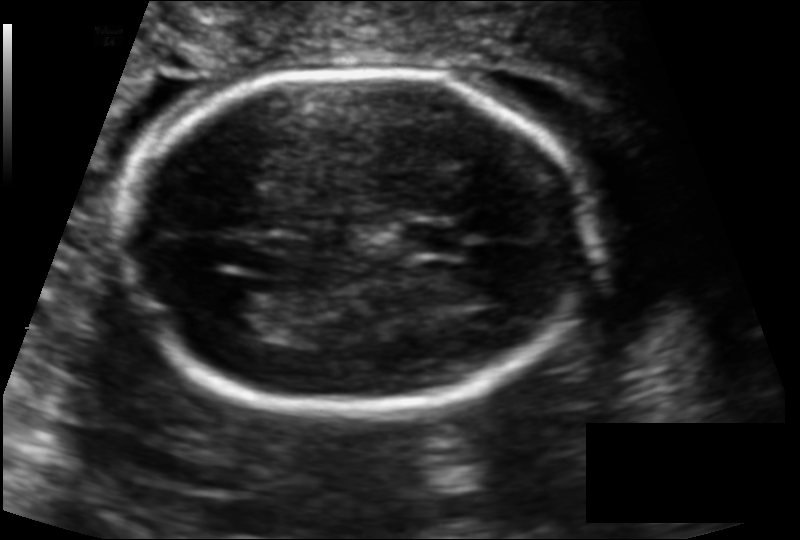
In this fetal head ultrasound, give bounding boxes for the head outline, cavum septum pellucidum (CSP), and lateral ventricle (LV), where visible. Image width: 97.4 mm.

Head: [122,69,593,413]
CSP: [398,222,465,256]
Lateral ventricle: [213,281,292,341]